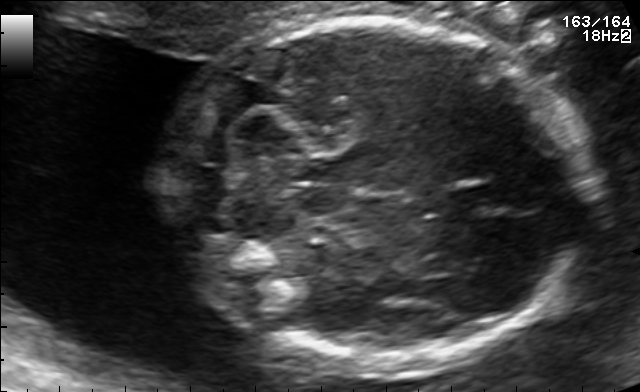
Fetal brain, trans-cerebellum plane. Where is the cavum septum pellucidum?

CSP bounding box: [444,179,503,221]